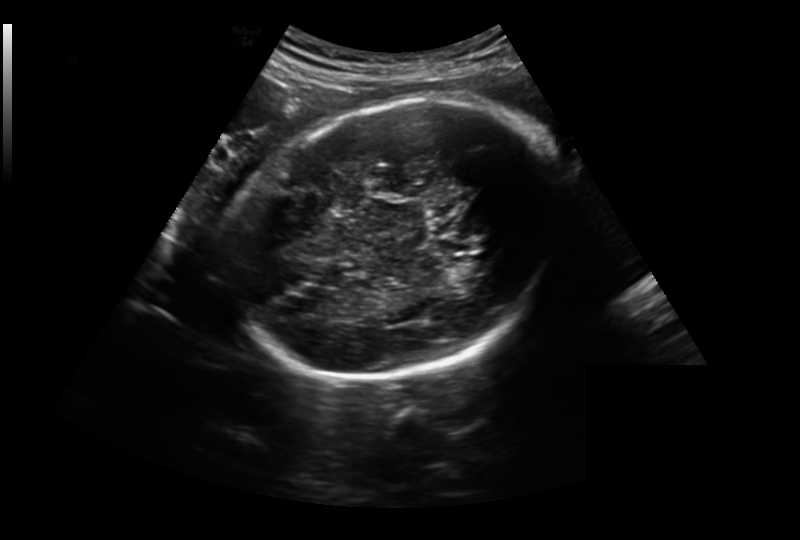
Fetal head ultrasound. Image width: 206.9 mm. Locate the fetal head and, if visible, the cavum septum pellucidum (CSP) and lateral ventricle (LV). Give bounding boxes as [x1,y1,x2,y2].

Head: [234,100,564,377]